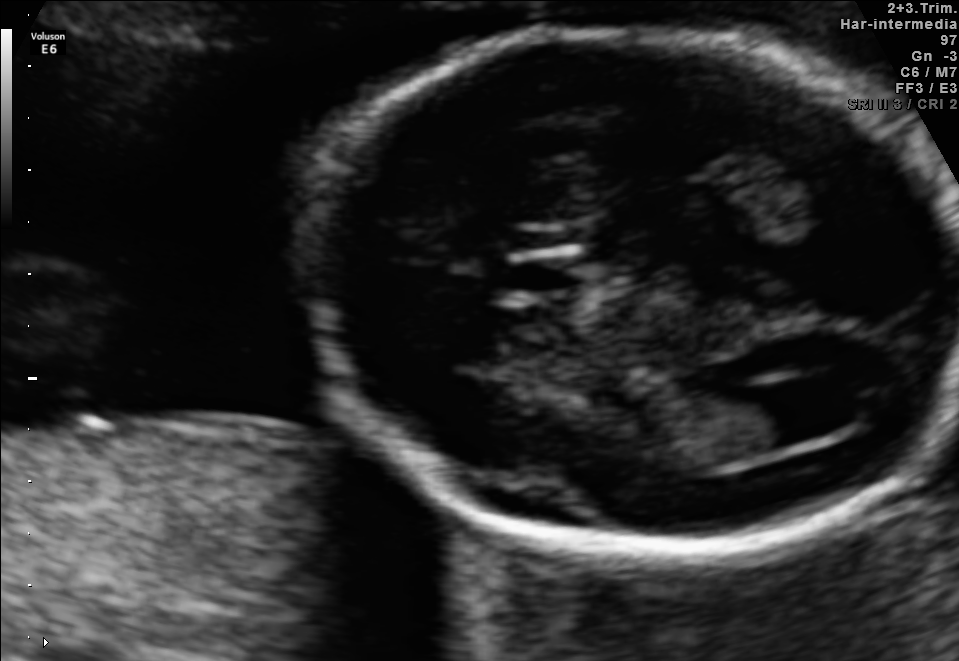
Fetal brain, trans-ventricular plane. Give [x1,y1,x2,y2] bounding boxes for each visible structure among: fetal head, CSP, LV.

Head: [293,27,958,556]
CSP: [513,262,587,299]
Lateral ventricle: [749,367,854,452]